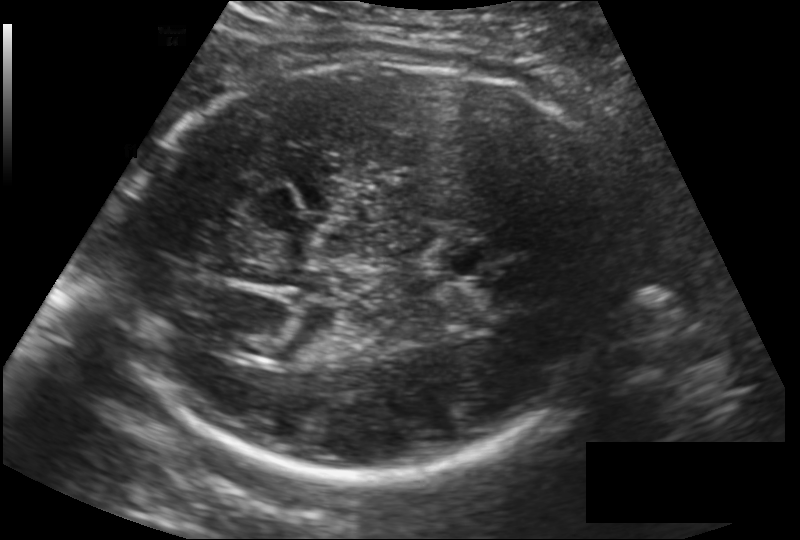
Fetal head ultrasound. Image width: 148.6 mm. Locate the fetal head and, if visible, the cavum septum pellucidum (CSP) and lateral ventricle (LV). Give bounding boxes as [x1,y1,x2,y2].

Head: [113,64,634,473]
CSP: [438,240,506,279]